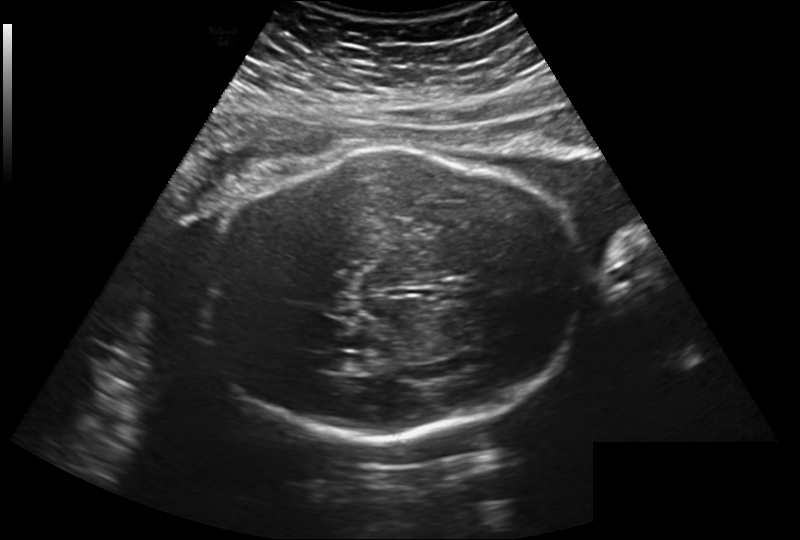
In this fetal head ultrasound, give bounding boxes for the head outline, cavum septum pellucidum (CSP), and lateral ventricle (LV), where visible. Image width: 208.3 mm.

Head: [204,145,583,439]
Lateral ventricle: [326,352,364,373]